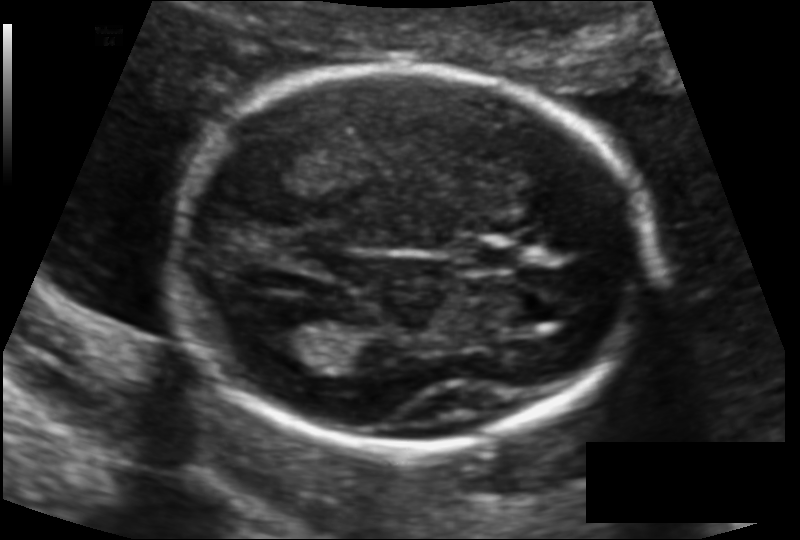
Fetal head ultrasound. Image width: 93.3 mm. Give [x1,y1,x2,y2] bounding boxes for each visible structure among: fetal head, CSP, LV.

Head: [172,68,652,448]
CSP: [461,240,516,271]
Lateral ventricle: [247,297,338,371]